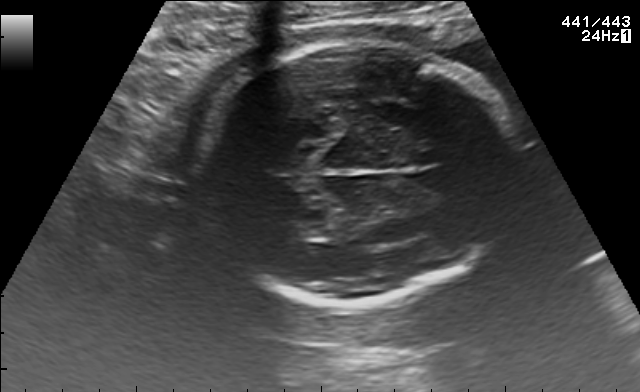
Fetal brain, trans-thalamic plane. Where is the fetal head?

Head bounding box: [195,42,513,305]